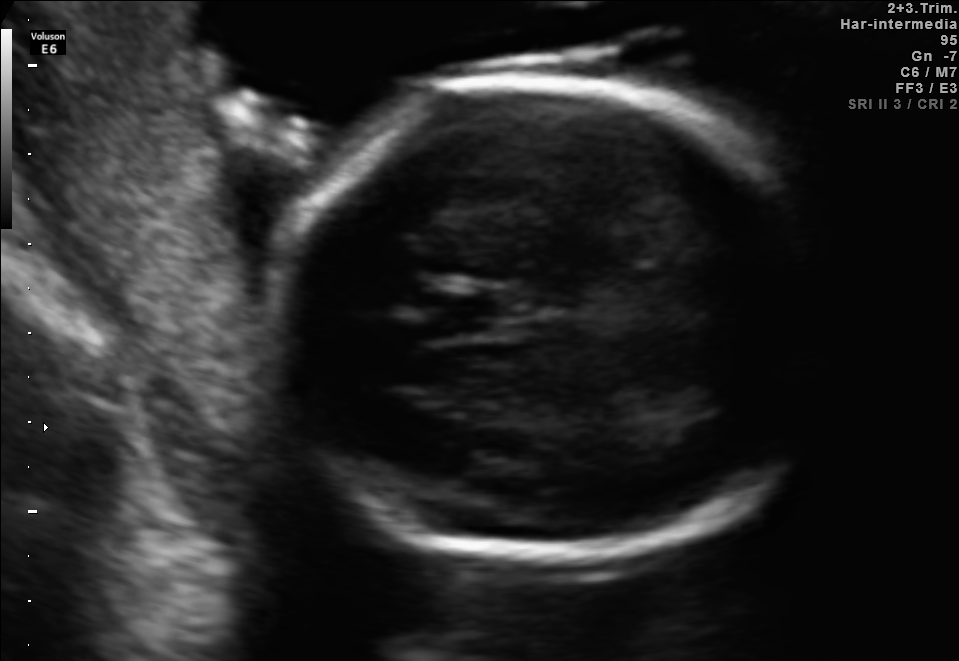
Which standard ultrasound plane is shown: fetal abdomen, fetal brain, fetal femur, fetal thorax, maternal cervix, or other? If it's fetal brain and one of the three standard brain planes (trans-thalamic, trans-cerebellum, trans-ventricular), name which.

Fetal brain (trans-thalamic plane)